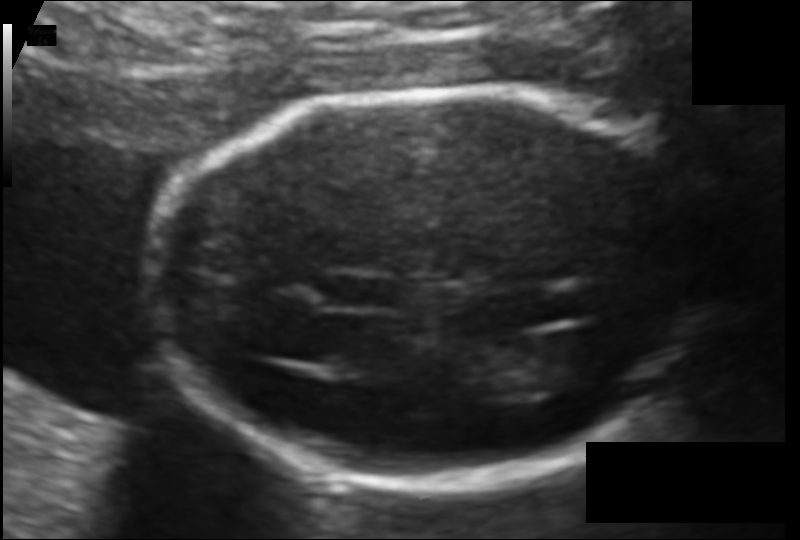
What is the fetal head circumference? Image width is 82.4 mm.

156.8 mm